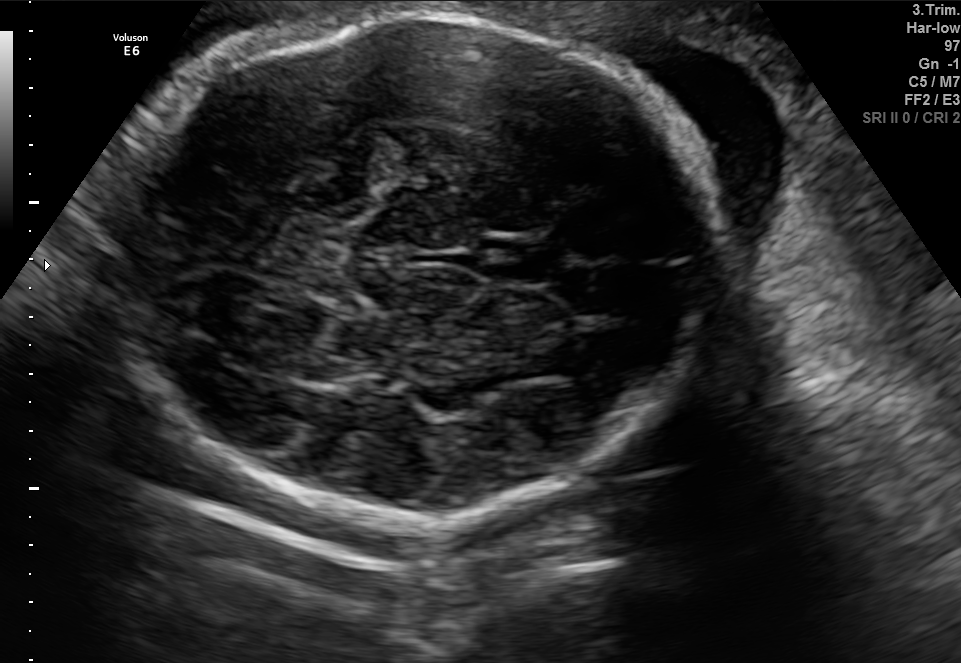
In this fetal brain, trans-thalamic plane, give the bounding box of the cavum septum pellucidum.

[481,240,548,281]